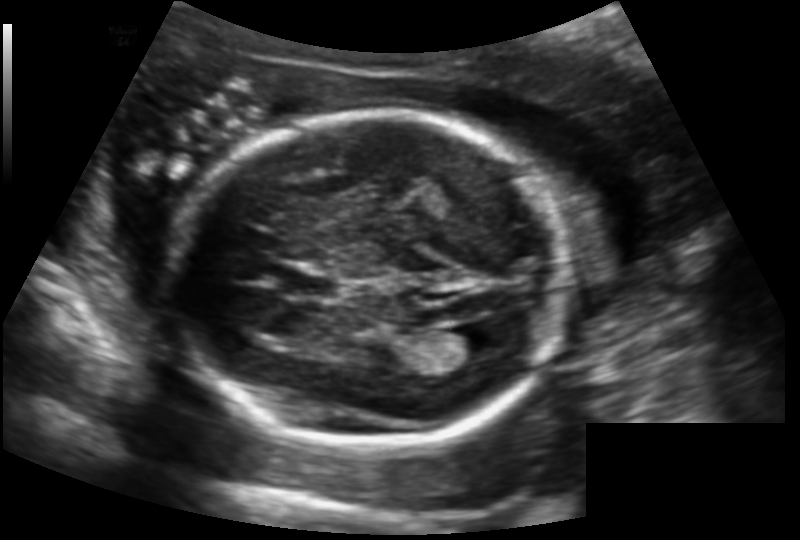
From this fetal ultrasound, estimate the head circumference (image width 117.4 mm).

Head circumference: 174.8 mm.